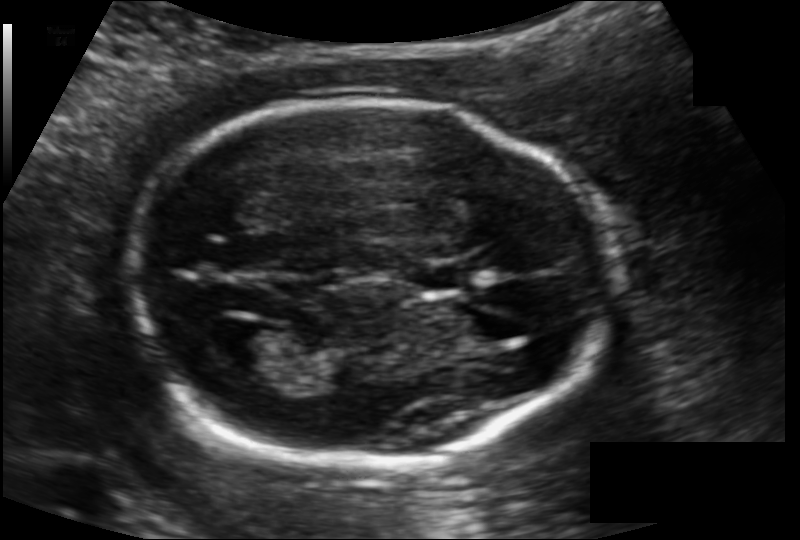
Fetal head ultrasound. Image width: 96.5 mm. Locate the fetal head.

Head: [127,101,615,463]